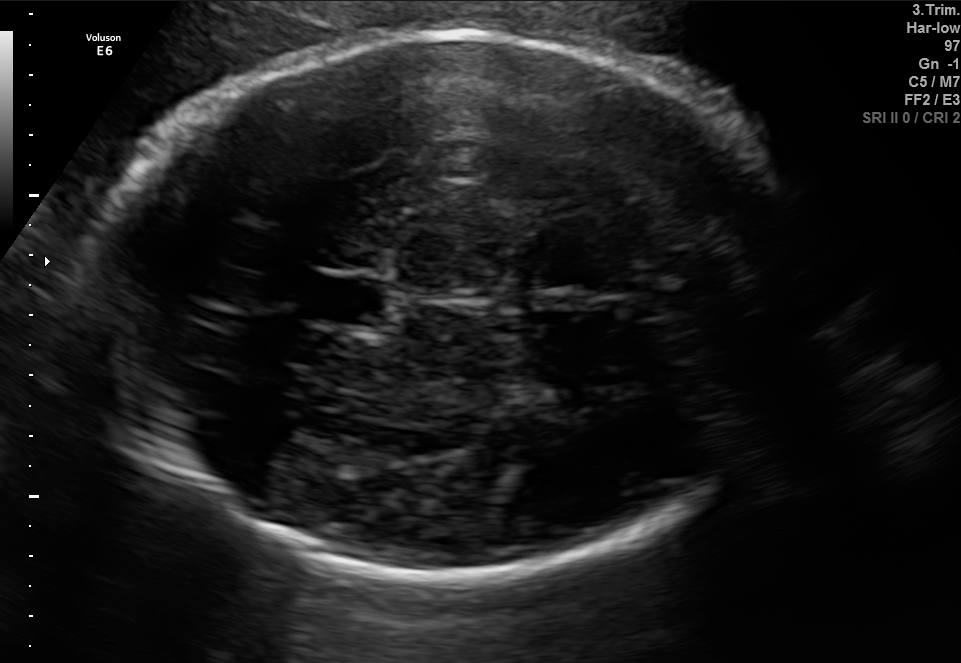
Fetal brain, trans-thalamic plane. Locate the fetal head and, if visible, the cavum septum pellucidum (CSP) and lateral ventricle (LV). Give bounding boxes as [x1,y1,x2,y2].

Head: [91,34,810,577]
CSP: [307,275,383,326]